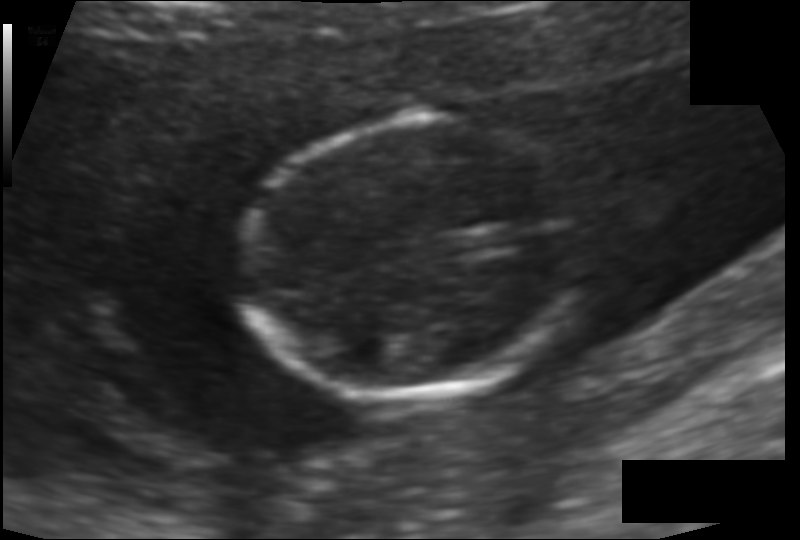
Fetal head ultrasound. Image width: 77.6 mm. Locate the fetal head and, if visible, the cavum septum pellucidum (CSP) and lateral ventricle (LV). Give bounding boxes as [x1,y1,x2,y2].

Head: [246,118,586,396]